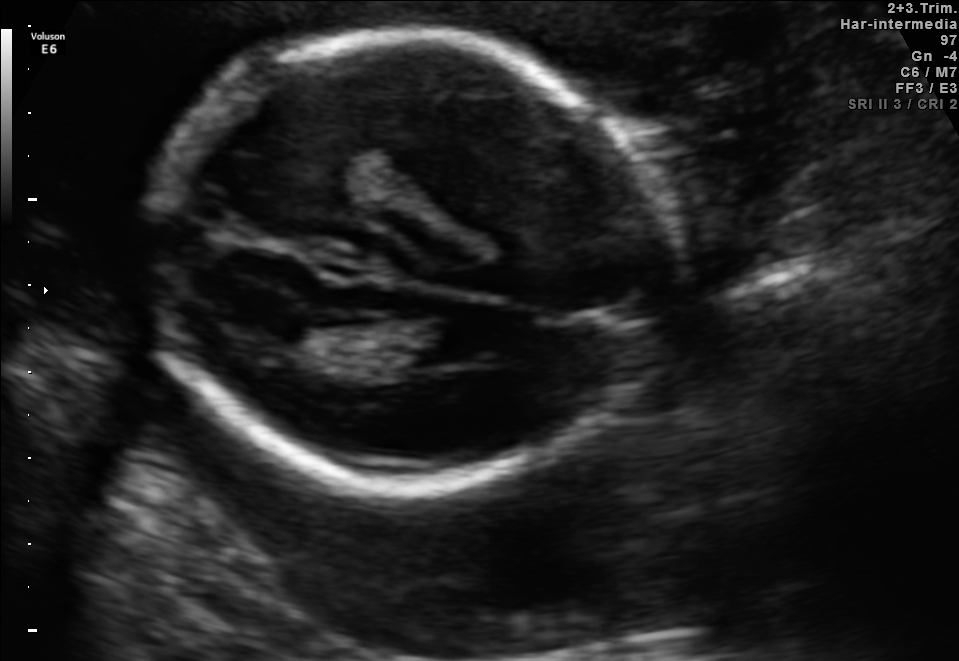
Fetal brain, trans-ventricular plane. Give [x1,y1,x2,y2] bounding boxes for each visible structure among: fetal head, CSP, LV.

Head: [134,24,679,501]